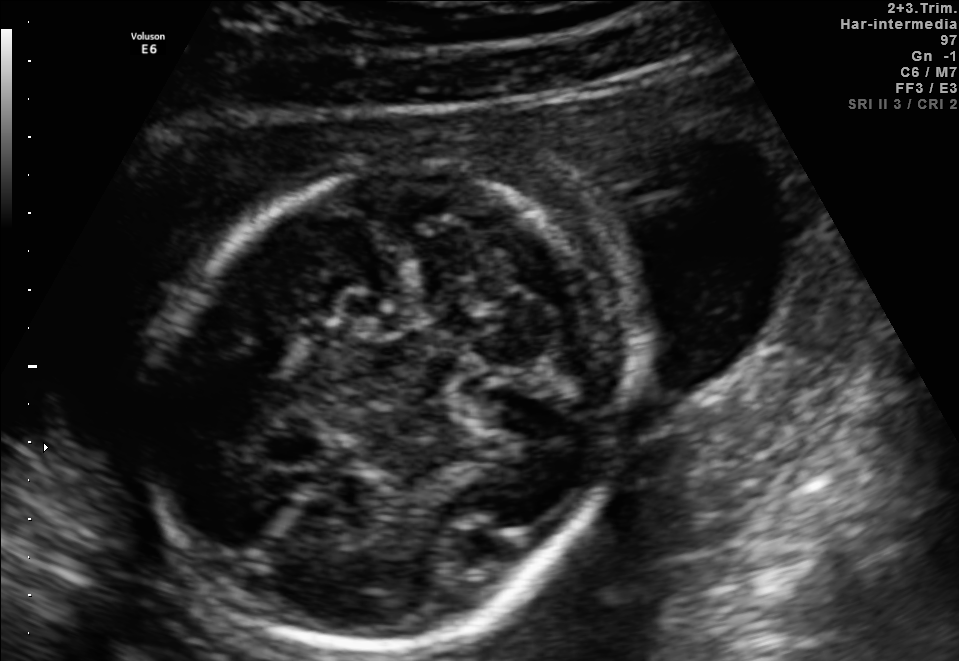
This is a 2D ultrasound frame. Does it show fetal abdomen, fetal brain, fetal femur, fetal thorax, maternal cervix, or other? If it's fetal brain and one of the three standard brain planes (trans-thalamic, trans-cerebellum, trans-ventricular), name which.

Fetal brain (trans-cerebellum plane)